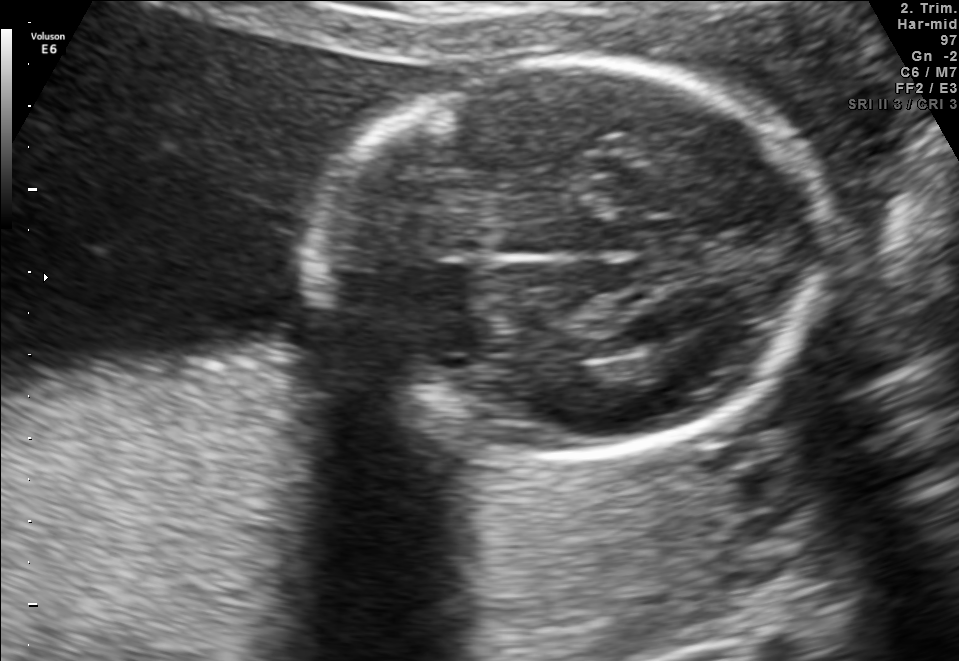
In this fetal brain, trans-thalamic plane, give bounding boxes for the head outline, cavum septum pellucidum (CSP), and lateral ventricle (LV), where visible.

Head: [302,59,843,460]